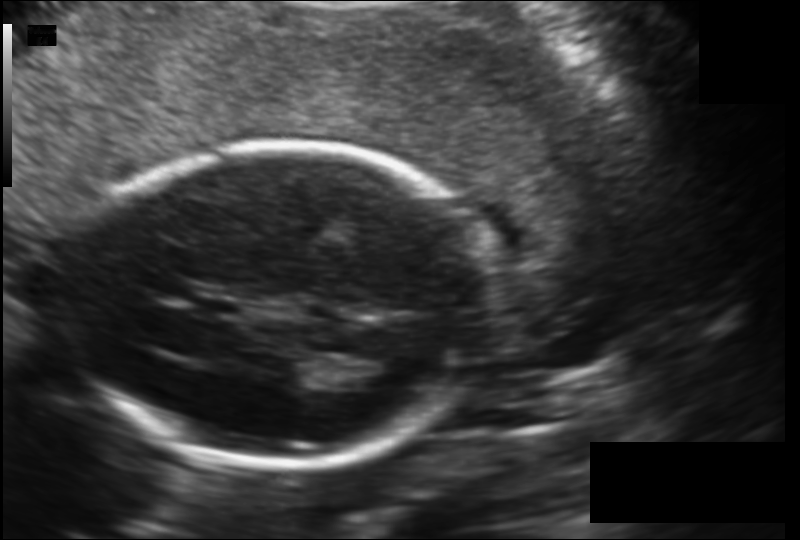
Fetal head ultrasound. Image width: 117.3 mm. Where is the cavum septum pellucidum?

CSP bounding box: [196,295,242,319]